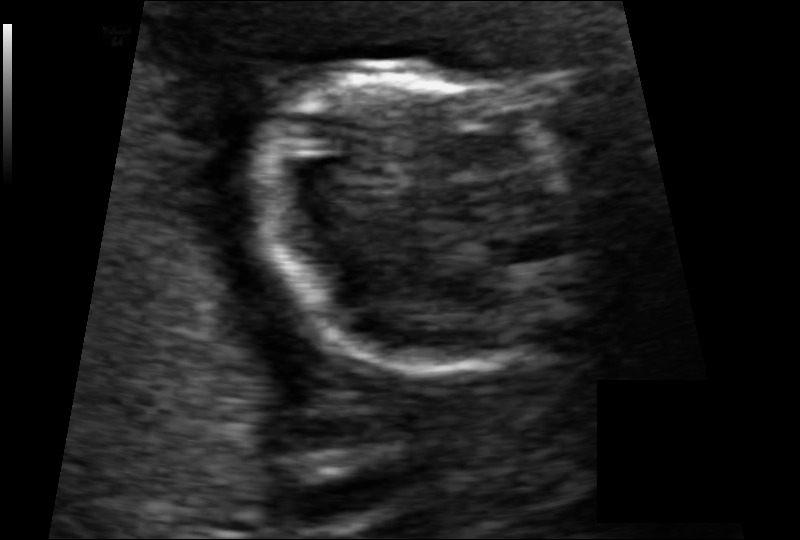
In this fetal head ultrasound, give bounding boxes for the head outline, cavum septum pellucidum (CSP), and lateral ventricle (LV), where visible. Image width: 62.3 mm.

Head: [249,60,580,373]